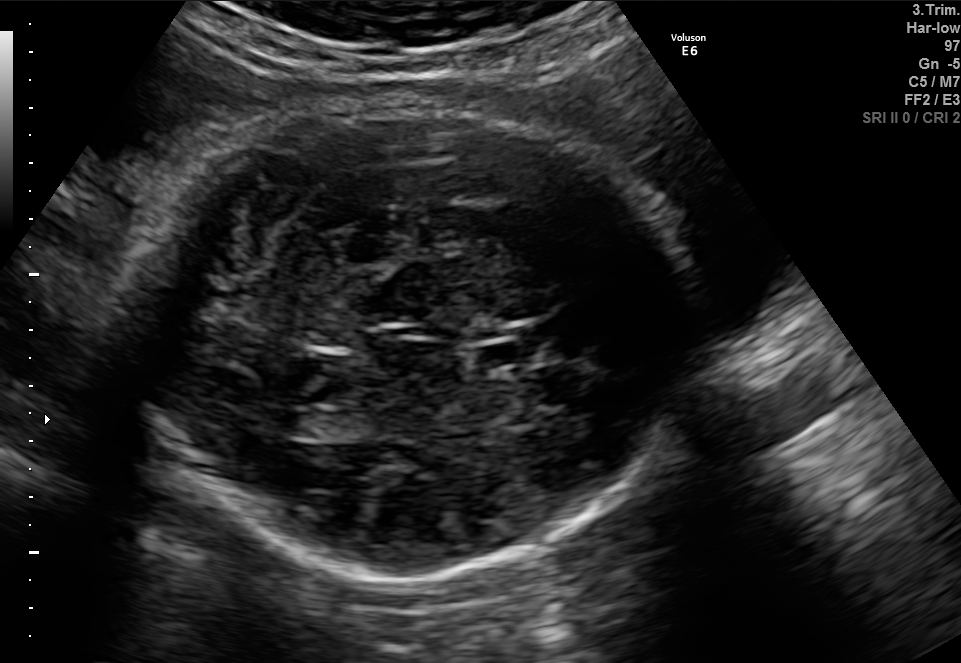
Fetal brain, trans-ventricular plane. Where is the cavum septum pellucidum?

CSP bounding box: [469,339,526,374]